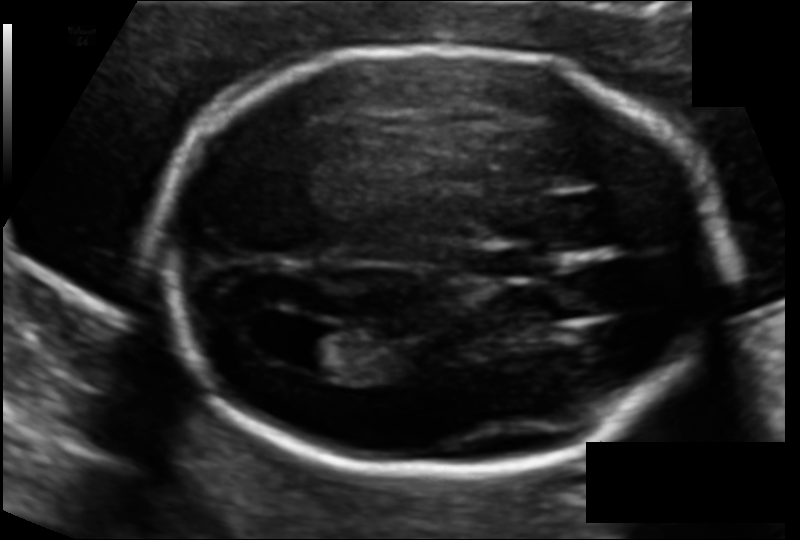
In this fetal head ultrasound, give the bounding box of the lateral ventricle. Image width: 89.4 mm.

[291,320,371,384]